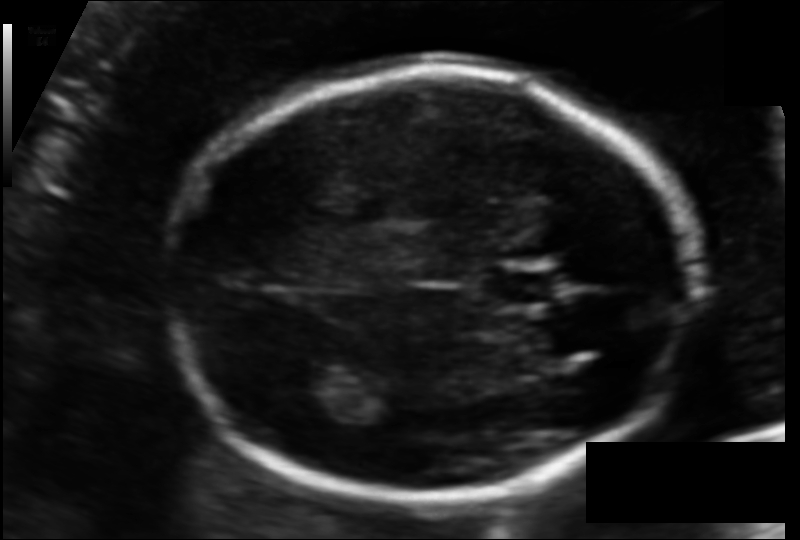
Fetal head ultrasound. Image width: 86.2 mm. Where is the fetal head?

Head bounding box: [161,74,692,496]